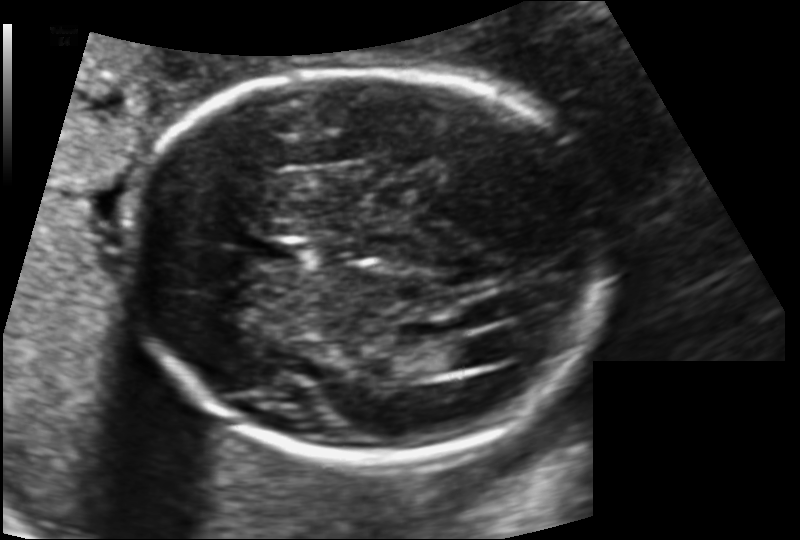
Fetal head ultrasound. Image width: 107.8 mm. Where is the fetal head?

Head bounding box: [123,68,611,457]